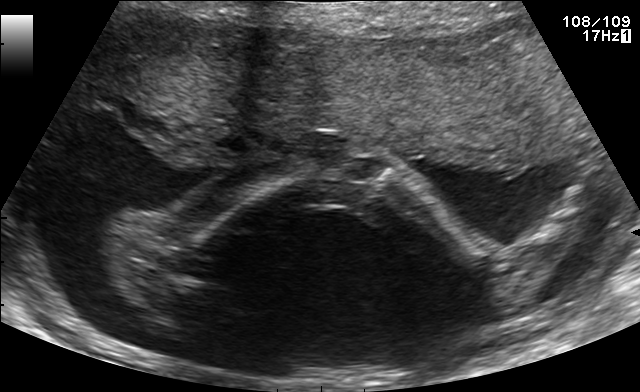
Which standard ultrasound plane is shown: fetal abdomen, fetal brain, fetal femur, fetal thorax, maternal cervix, or other? If it's fetal brain and one of the three standard brain planes (trans-thalamic, trans-cerebellum, trans-ventricular), name which.

Fetal femur